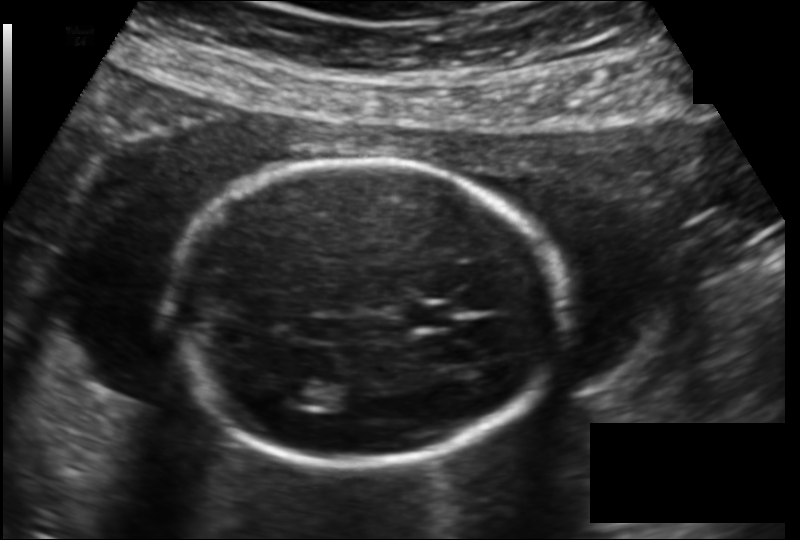
In this fetal head ultrasound, give the bounding box of the fetal head. Image width: 119.1 mm.

[173,162,561,462]